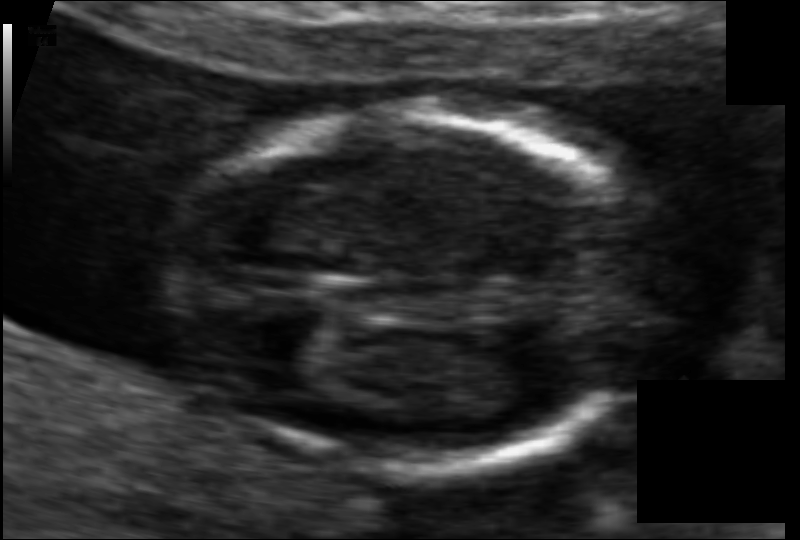
Estimate the fetal head circumference from this 2D ultrasound.

Head circumference: 88.5 mm (image width 51.8 mm).